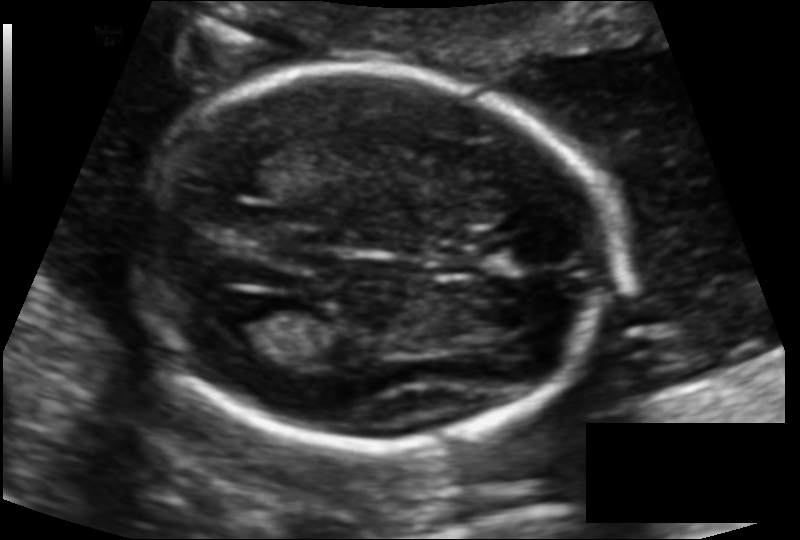
Estimate the fetal head circumference from this 2D ultrasound.

Head circumference: 166.7 mm (image width 93.4 mm).